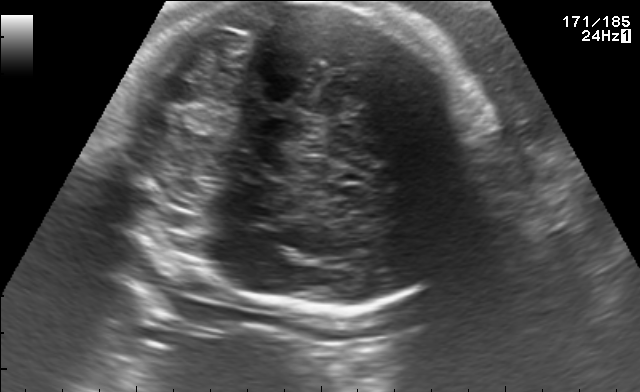
Fetal brain, trans-cerebellum plane. Where is the fetal head?

Head bounding box: [115,2,500,312]